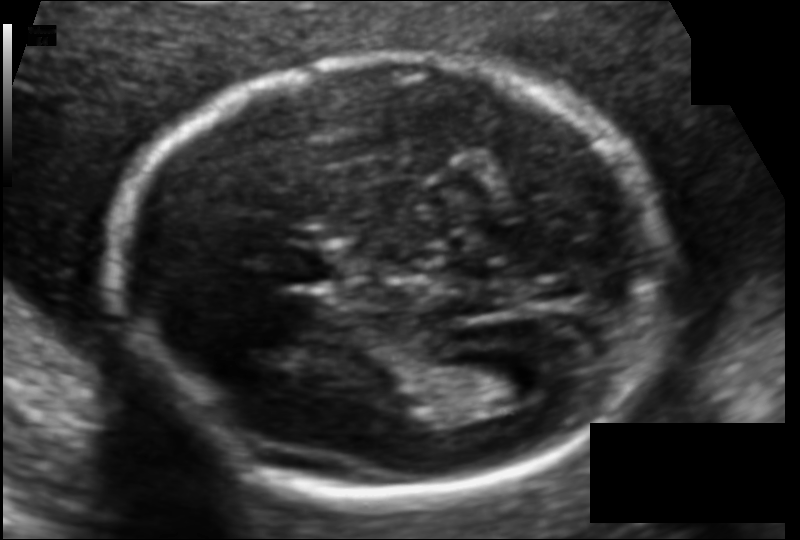
Fetal head ultrasound. Image width: 83.5 mm. Where is the lateral ventricle?

Lateral ventricle bounding box: [460,346,554,413]